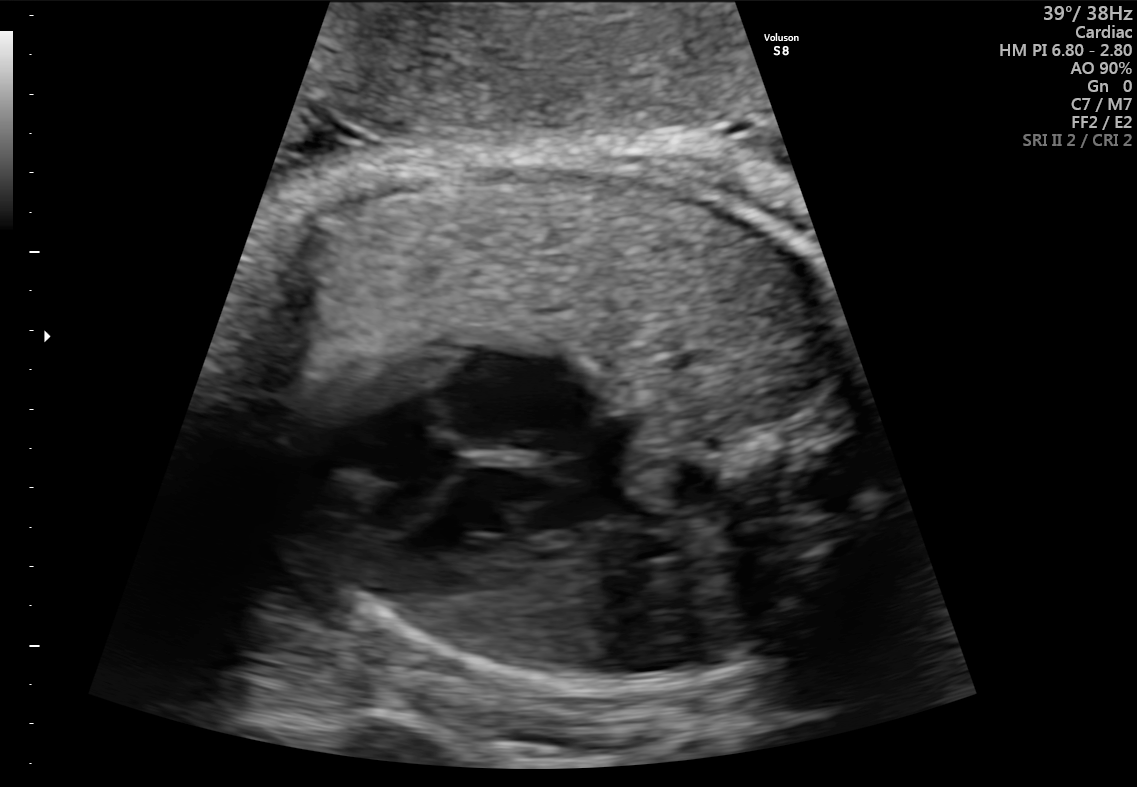
Which standard ultrasound plane is shown: fetal abdomen, fetal brain, fetal femur, fetal thorax, maternal cervix, or other? If it's fetal brain and one of the three standard brain planes (trans-thalamic, trans-cerebellum, trans-ventricular), name which.

Fetal thorax